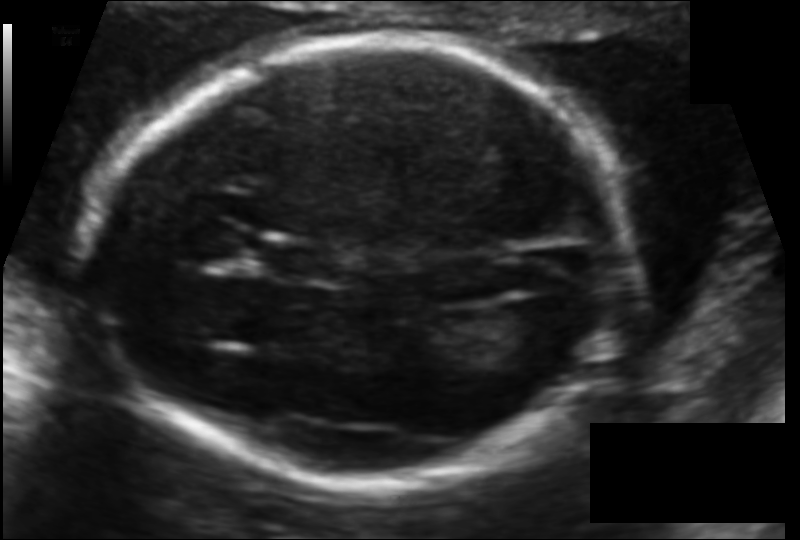
Fetal head ultrasound. Image width: 85.1 mm. Locate the fetal head.

Head: [89,39,629,484]